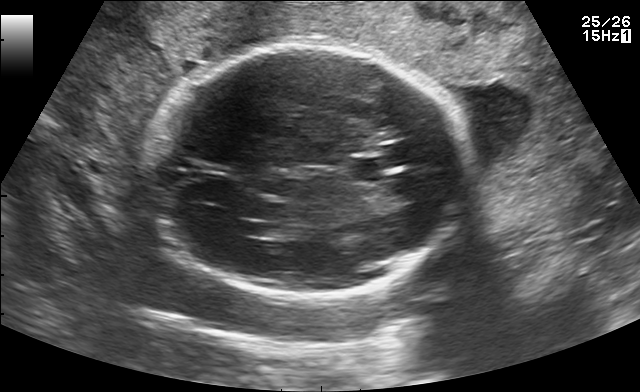
Fetal brain, trans-ventricular plane. Give [x1,y1,x2,y2] bounding boxes for each visible structure among: fetal head, CSP, LV.

Head: [138,38,479,305]
CSP: [341,156,396,183]
Lateral ventricle: [232,218,267,237]